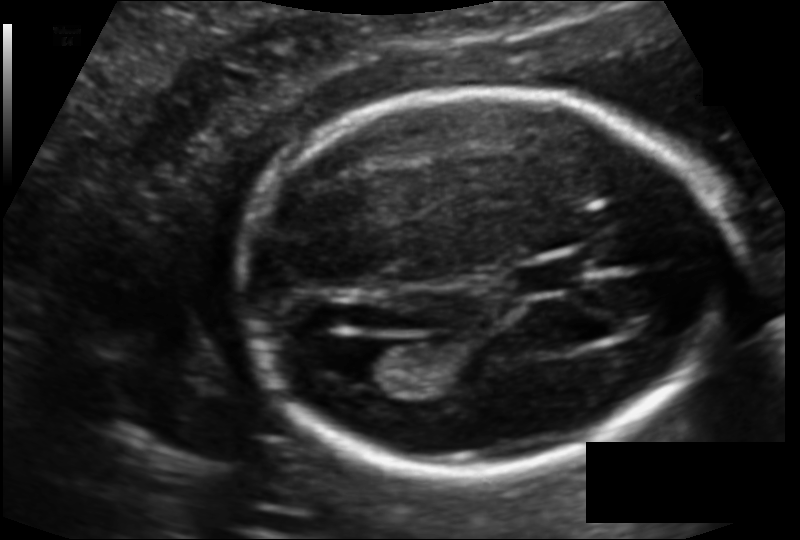
In this fetal head ultrasound, give the bounding box of the fetal head. Image width: 96.9 mm.

[237,89,722,475]